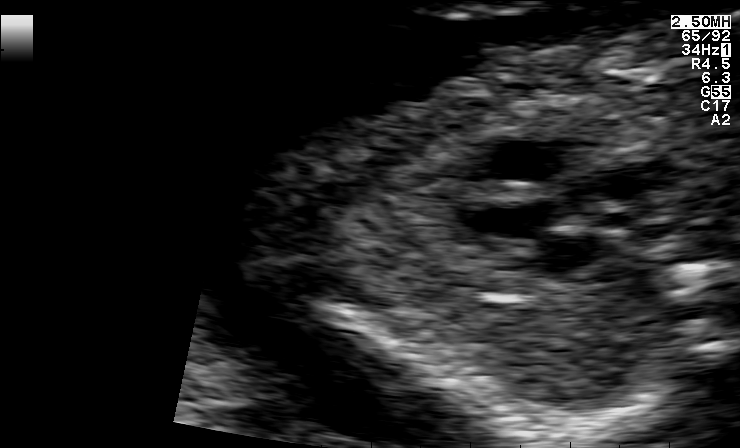
Identify the standard plane in this ultrasound image: fetal abdomen, fetal brain, fetal femur, fetal thorax, maternal cervix, or other. If it's fetal brain and one of the three standard brain planes (trans-thalamic, trans-cerebellum, trans-ventricular), name which.

Other